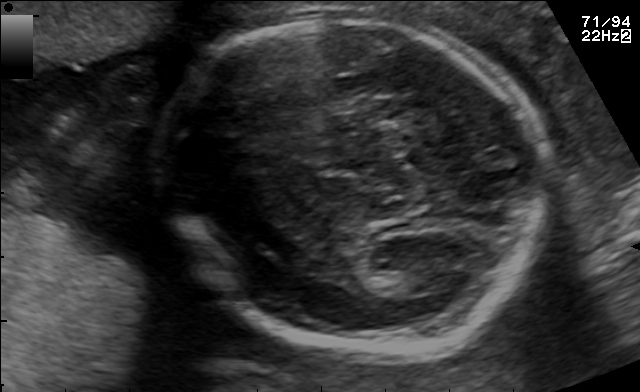
Identify the standard plane in this ultrasound image: fetal abdomen, fetal brain, fetal femur, fetal thorax, maternal cervix, or other. If it's fetal brain and one of the three standard brain planes (trans-thalamic, trans-cerebellum, trans-ventricular), name which.

Fetal brain (trans-thalamic plane)